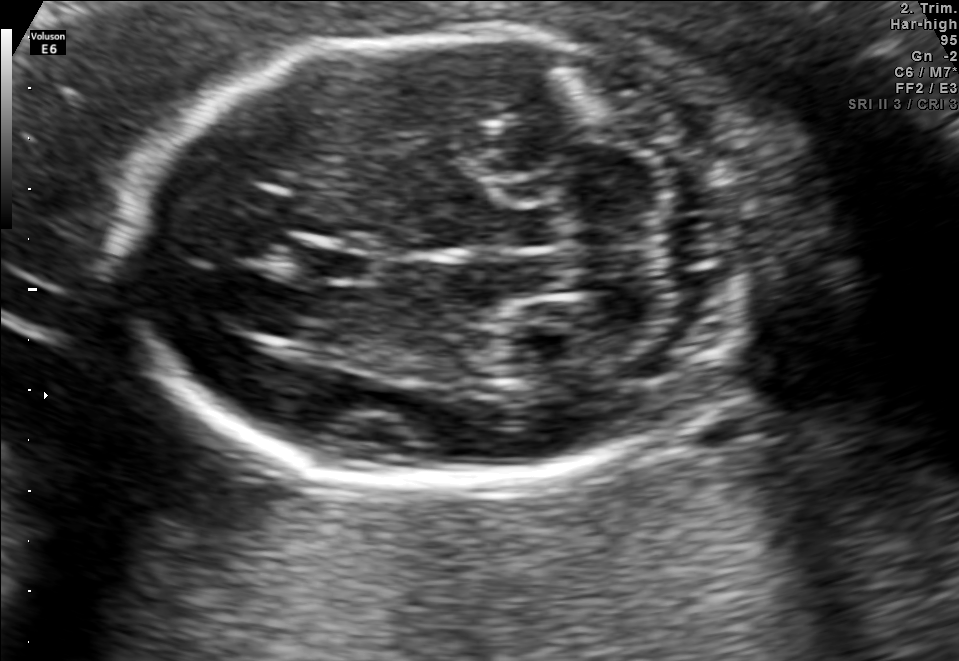
Fetal brain, trans-cerebellum plane. Where is the cavum septum pellucidum?

CSP bounding box: [297,240,376,285]